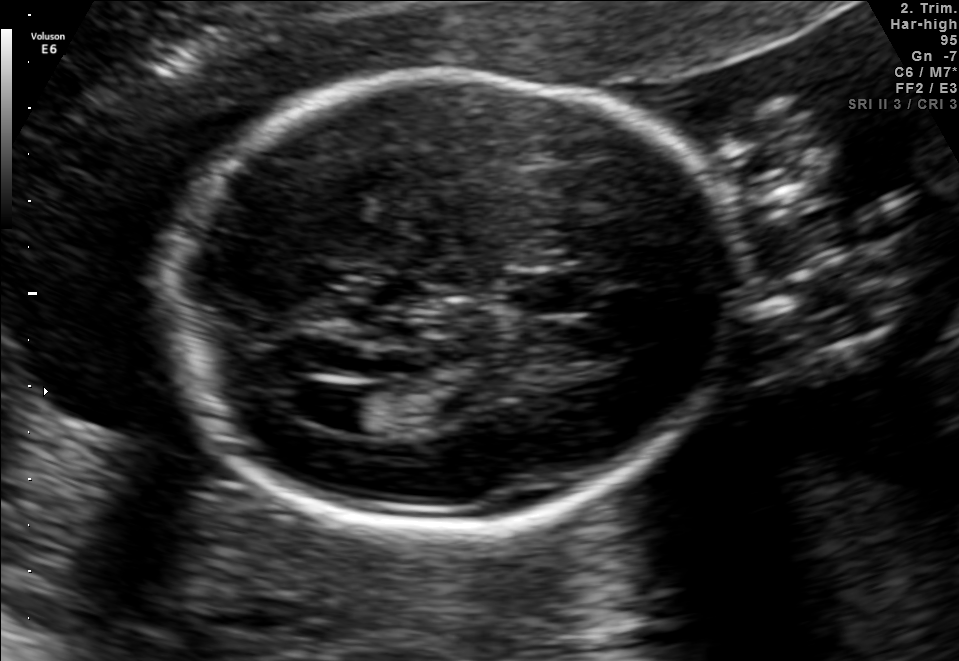
Fetal brain, trans-ventricular plane. Locate the fetal head.

Head: [157,64,754,537]